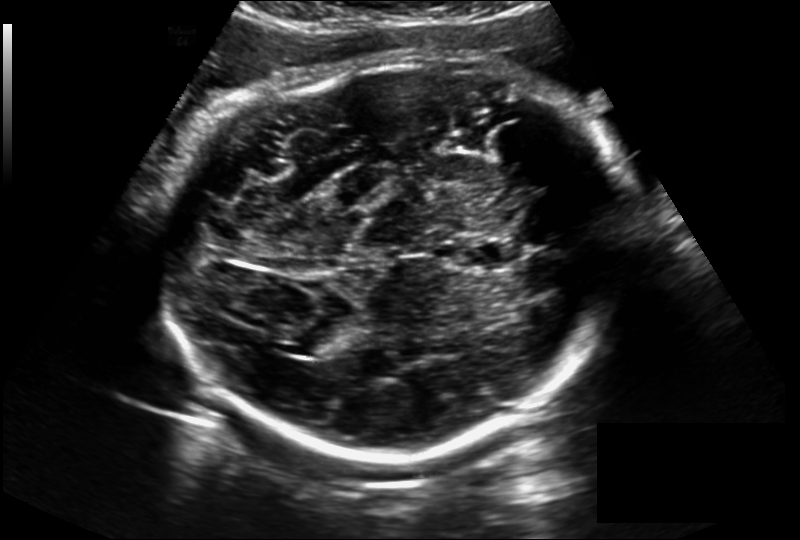
Fetal head ultrasound. Image width: 182.1 mm. Locate the fetal head and, if visible, the cavum septum pellucidum (CSP) and lateral ventricle (LV). Give bounding boxes as [x1,y1,x2,y2].

Head: [166,55,632,459]